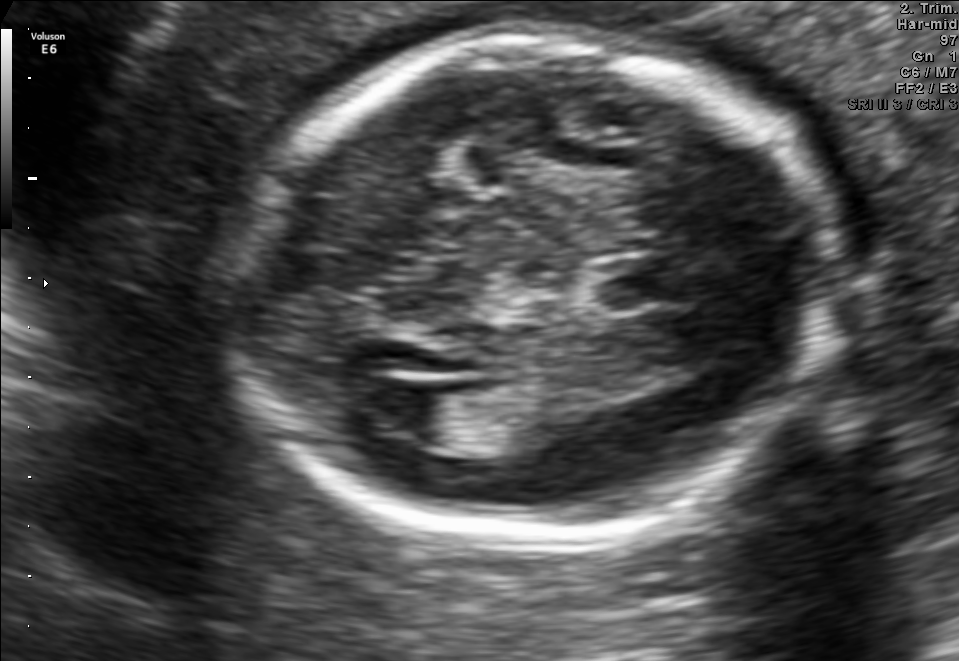
Fetal brain, trans-ventricular plane. Give [x1,y1,x2,y2] bounding boxes for each visible structure among: fetal head, CSP, LV.

Head: [222,23,859,550]
Lateral ventricle: [363,374,449,441]